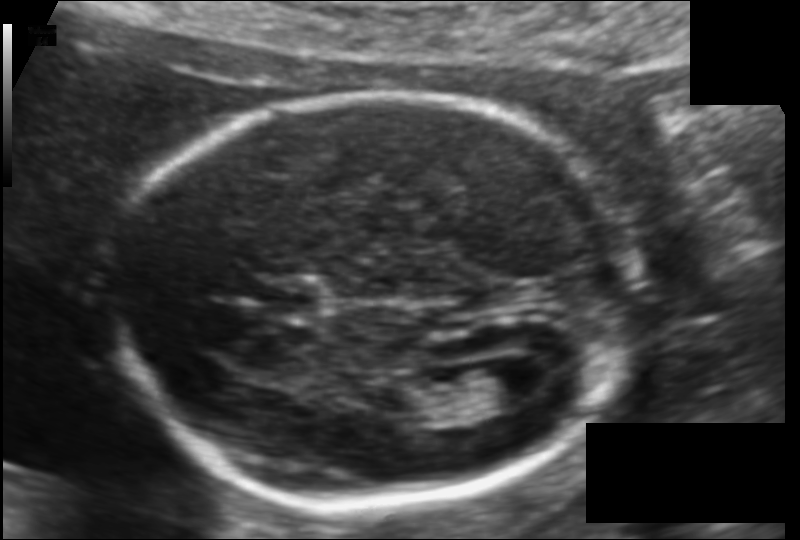
Fetal head ultrasound. Image width: 92.0 mm. Locate the cavum septum pellucidum.

CSP: [258,283,320,315]